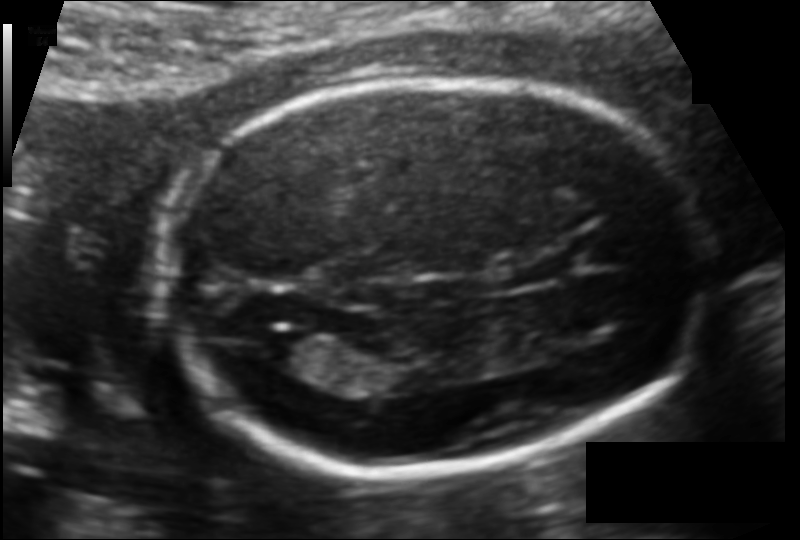
In this fetal head ultrasound, give the bounding box of the fetal head. Image width: 87.1 mm.

[158,78,704,472]